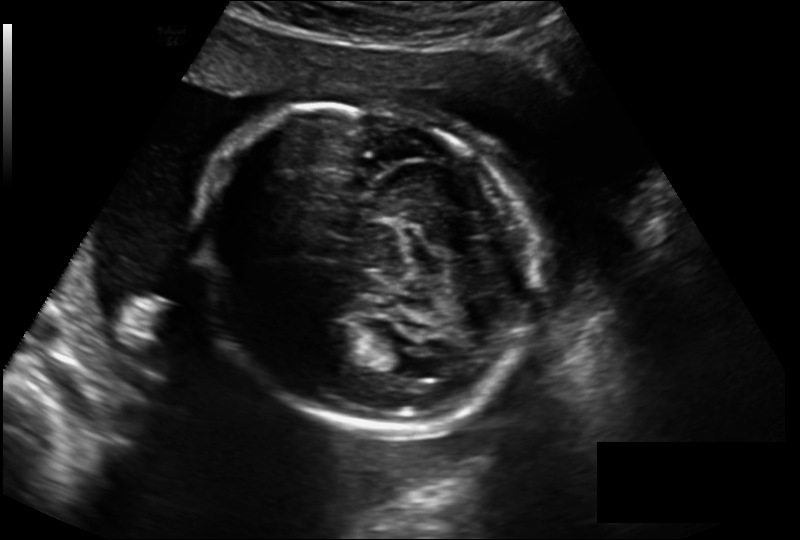
Fetal head ultrasound. Image width: 168.7 mm. Locate the fetal head and, if visible, the cavum septum pellucidum (CSP) and lateral ventricle (LV). Give bounding boxes as [x1,y1,x2,y2].

Head: [196,104,537,433]